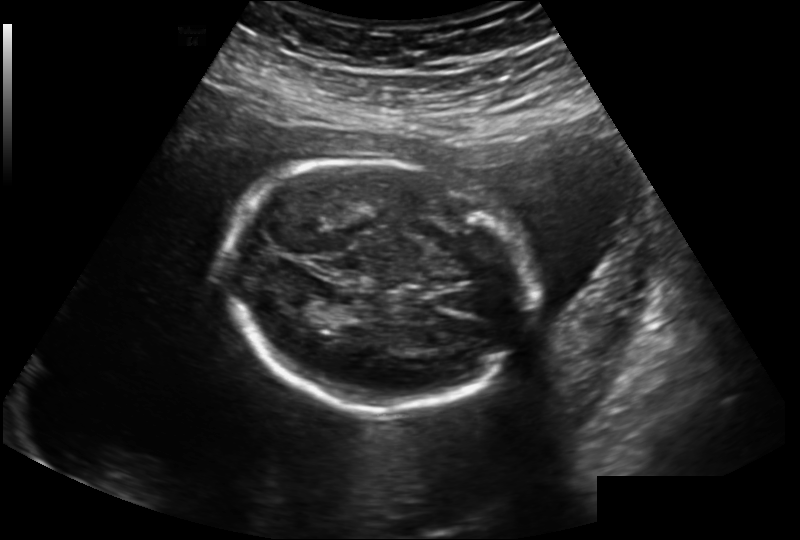
Estimate the fetal head circumference from this 2D ultrasound.

Head circumference: 185.6 mm (image width 161.6 mm).